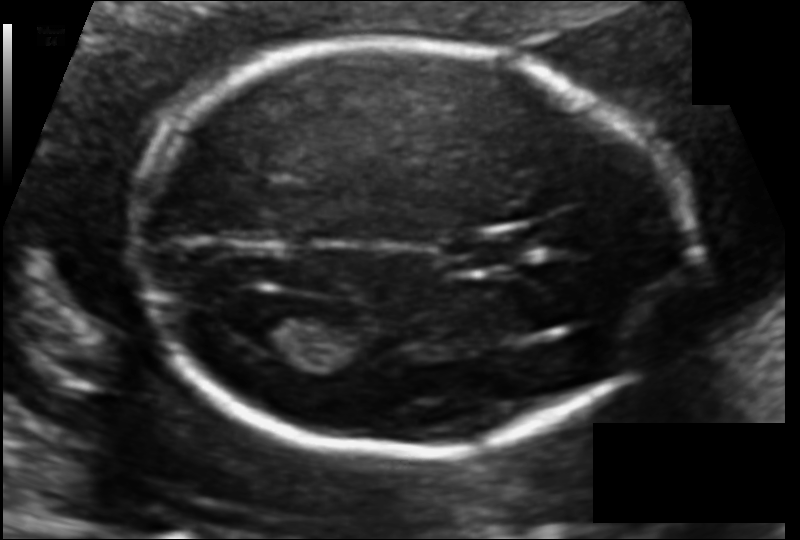
In this fetal head ultrasound, give the bounding box of the cavum septum pellucidum. Image width: 84.8 mm.

[450,230,525,273]